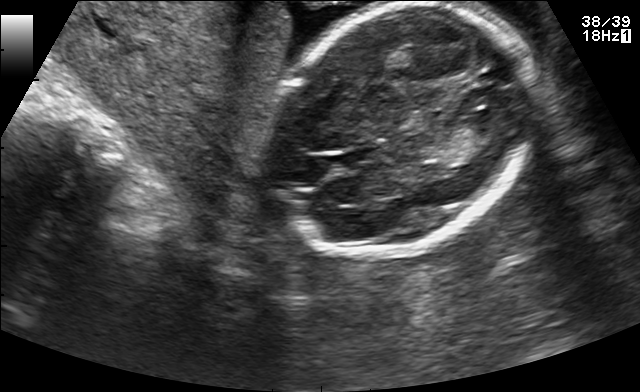
This is a 2D ultrasound frame. Does it show fetal abdomen, fetal brain, fetal femur, fetal thorax, maternal cervix, or other? If it's fetal brain and one of the three standard brain planes (trans-thalamic, trans-cerebellum, trans-ventricular), name which.

Fetal brain (trans-thalamic plane)